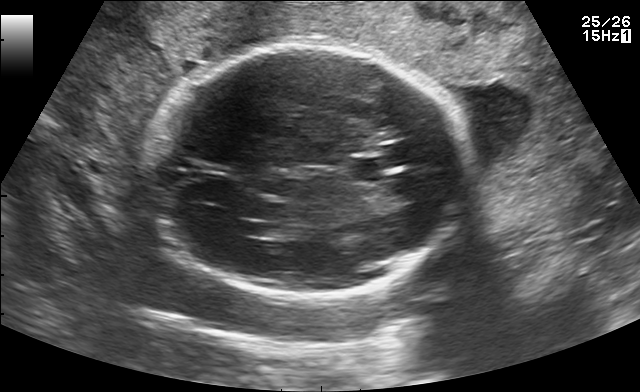
In this fetal brain, trans-ventricular plane, give bounding boxes for the head outline, cavum septum pellucidum (CSP), and lateral ventricle (LV), where visible.

Head: [138,38,479,305]
CSP: [341,156,396,183]
Lateral ventricle: [232,218,267,237]